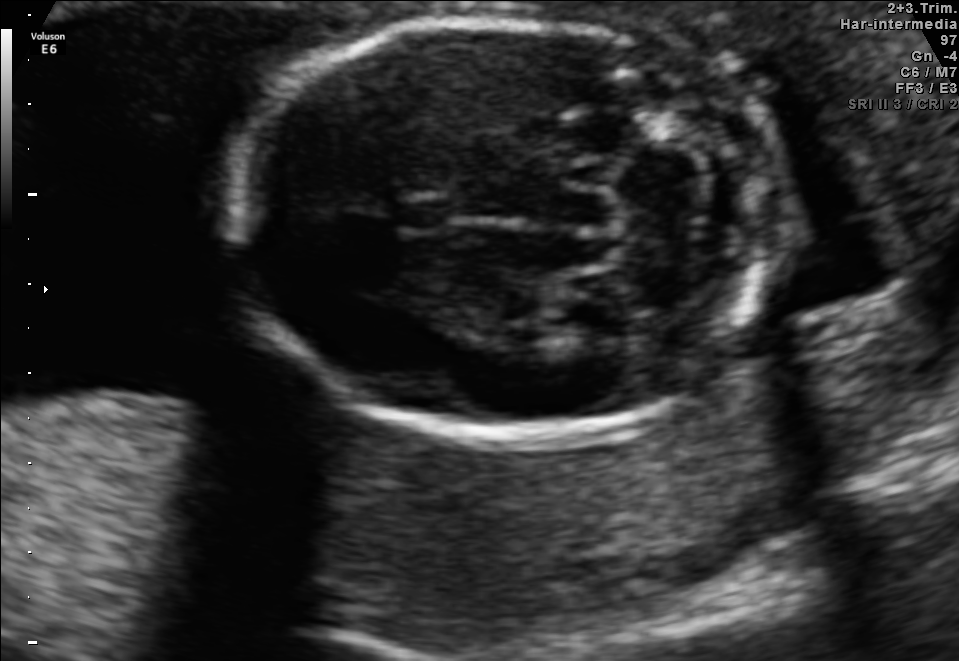
In this fetal brain, trans-cerebellum plane, give bounding boxes for the head outline, cavum septum pellucidum (CSP), and lateral ventricle (LV), where visible.

Head: [231,18,768,443]
CSP: [392,194,455,236]